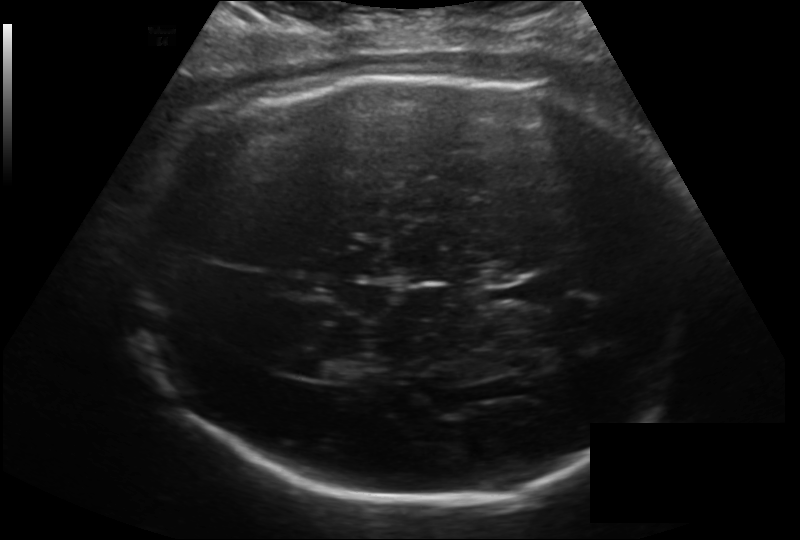
Measure the fetal head circumference shown in this ultrasound image. Image width: 154.4 mm.

Head circumference: 315.0 mm.